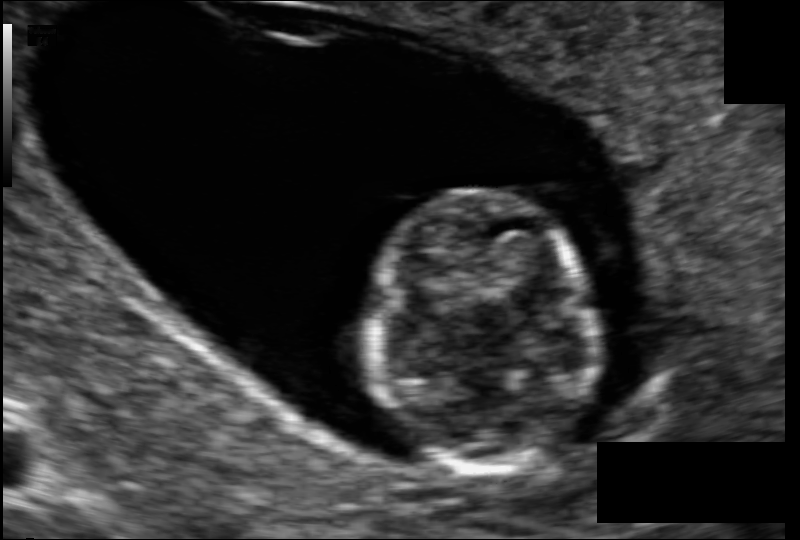
Fetal head ultrasound. Image width: 73.7 mm. Give [x1,y1,x2,y2] bounding boxes for each visible structure among: fetal head, CSP, LV.

Head: [370,192,591,469]